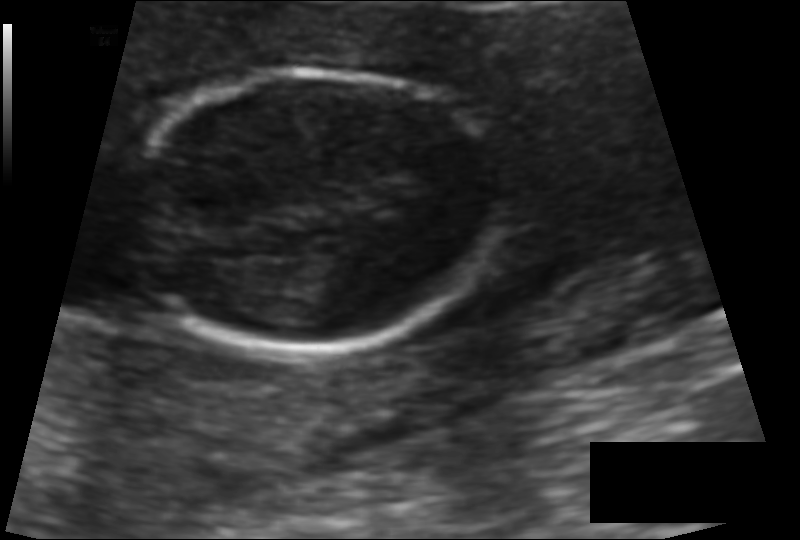
Estimate the fetal head circumference from this 2D ultrasound.

Head circumference: 103.8 mm (image width 75.9 mm).